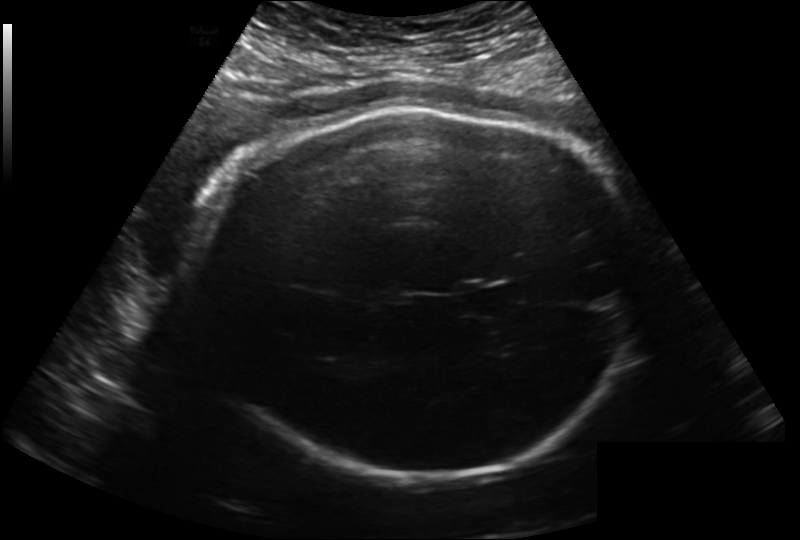
In this fetal head ultrasound, give bounding boxes for the head outline, cavum septum pellucidum (CSP), and lateral ventricle (LV), where visible. Image width: 177.2 mm.

Head: [196,106,639,480]